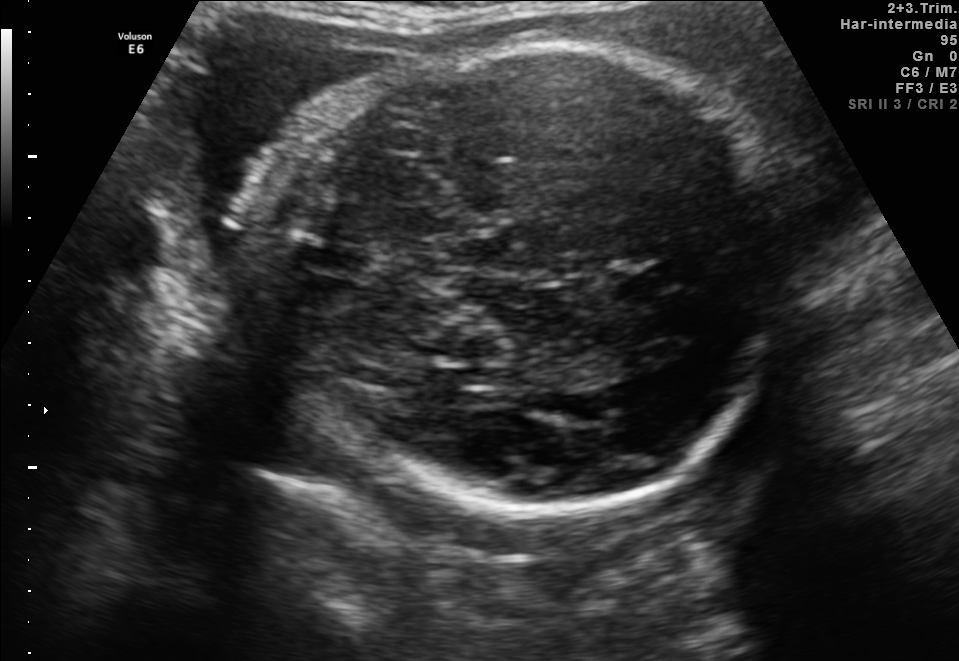
Fetal brain, trans-thalamic plane. Where is the lateral ventricle?

Lateral ventricle bounding box: [457,368,505,384]